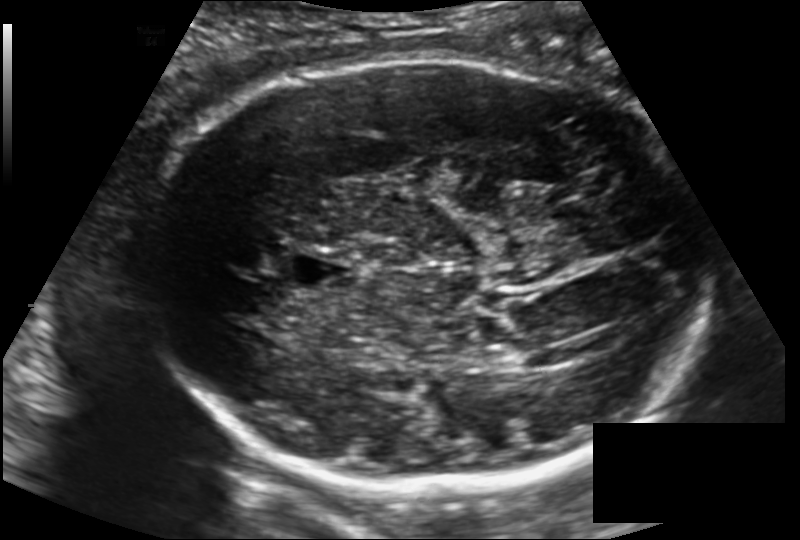
Measure the fetal head circumference shown in this ultrasound image. Image width: 136.5 mm.

Head circumference: 272.1 mm.